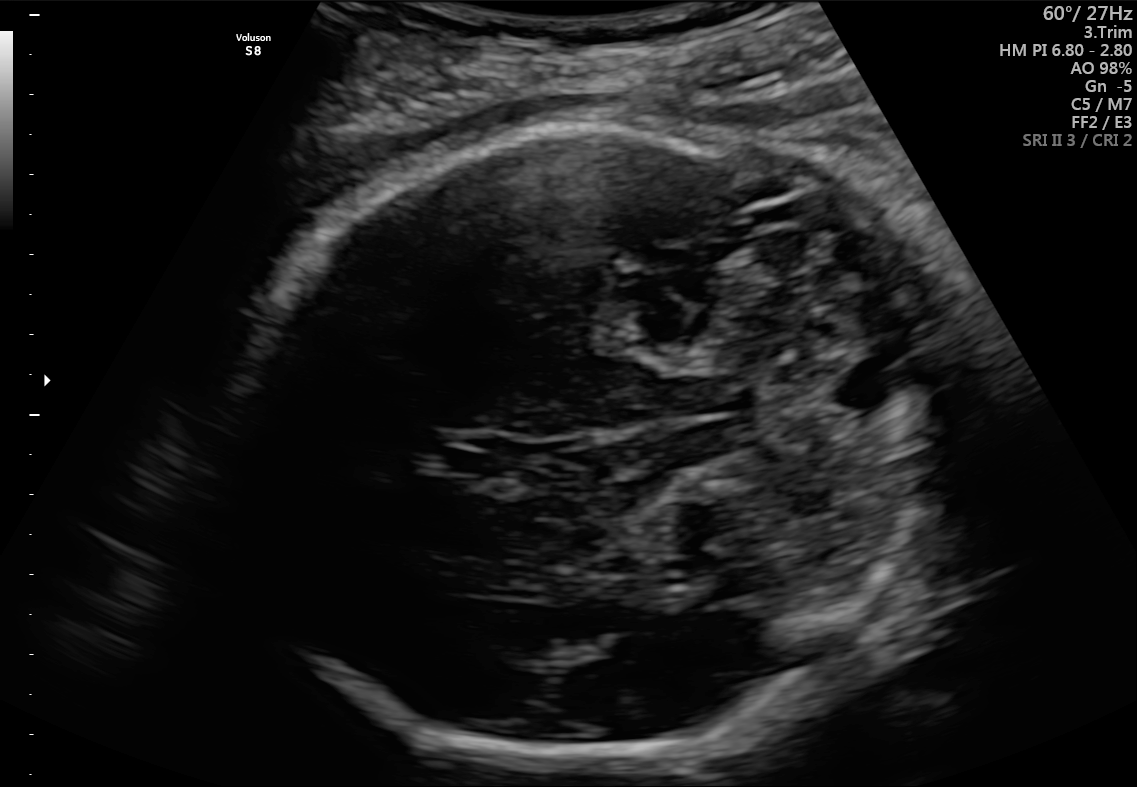
Fetal brain, trans-cerebellum plane. Where is the fetal head?

Head bounding box: [230,127,947,755]